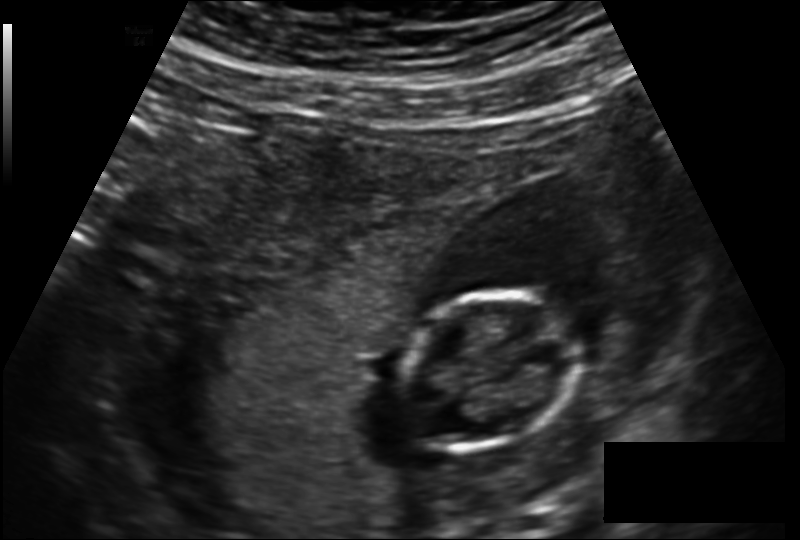
Measure the fetal head circumference shown in this ultrasound image. Image width: 128.2 mm.

Head circumference: 89.8 mm.